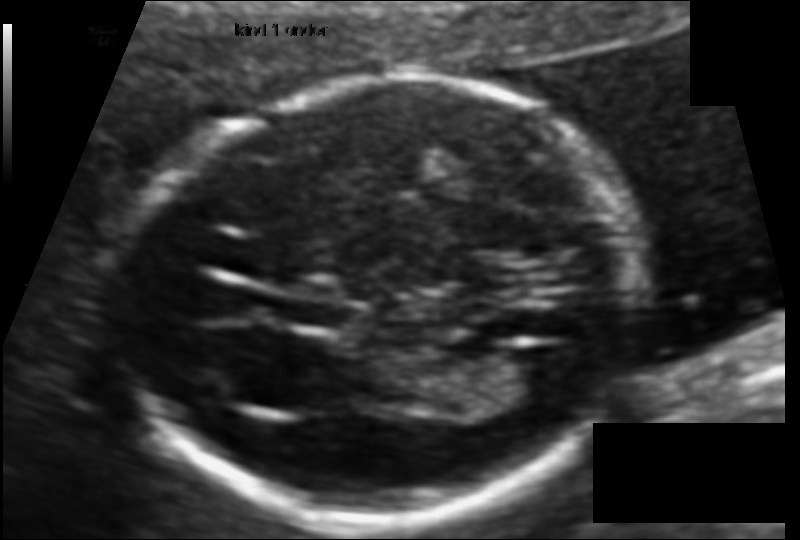
In this fetal head ultrasound, give bounding boxes for the head outline, cavum septum pellucidum (CSP), and lateral ventricle (LV), where visible. Image width: 75.7 mm.

Head: [122,82,638,520]
CSP: [290,297,353,332]
Lateral ventricle: [498,342,581,400]